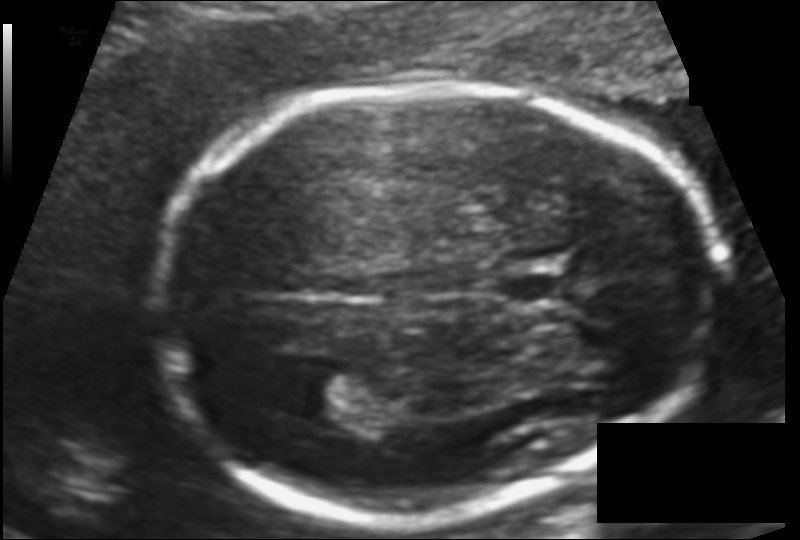
In this fetal head ultrasound, give the bounding box of the cavum septum pellucidum. Image width: 87.8 mm.

[501,269,574,307]